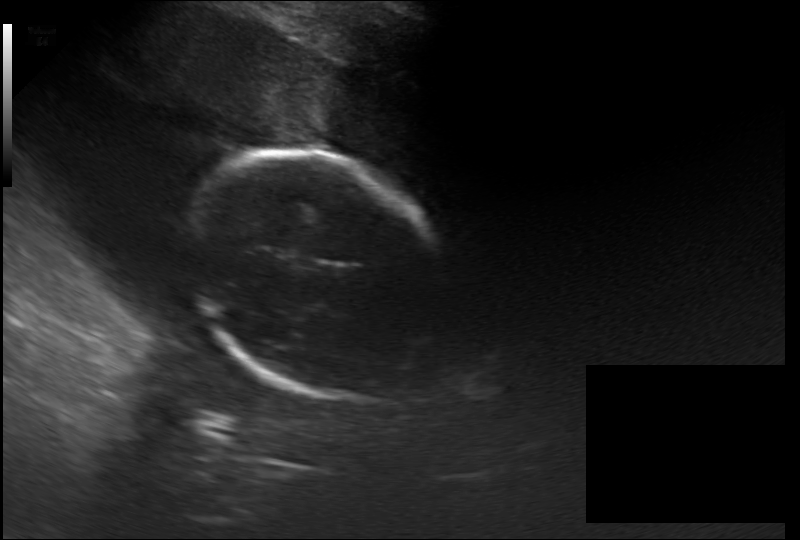
Measure the fetal head circumference shown in this ultrasound image. Image width: 211.0 mm.

Head circumference: 217.9 mm.